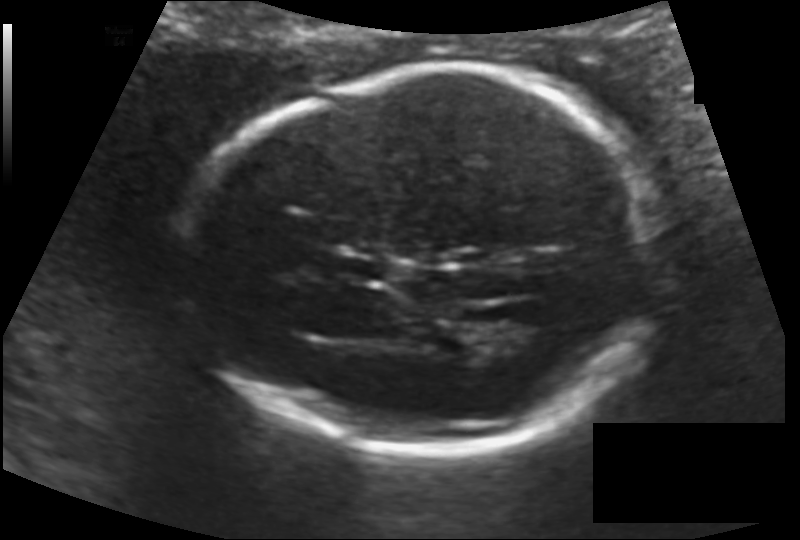
Fetal head ultrasound. Image width: 102.3 mm. Where is the cavum septum pellucidum?

CSP bounding box: [331,251,391,286]